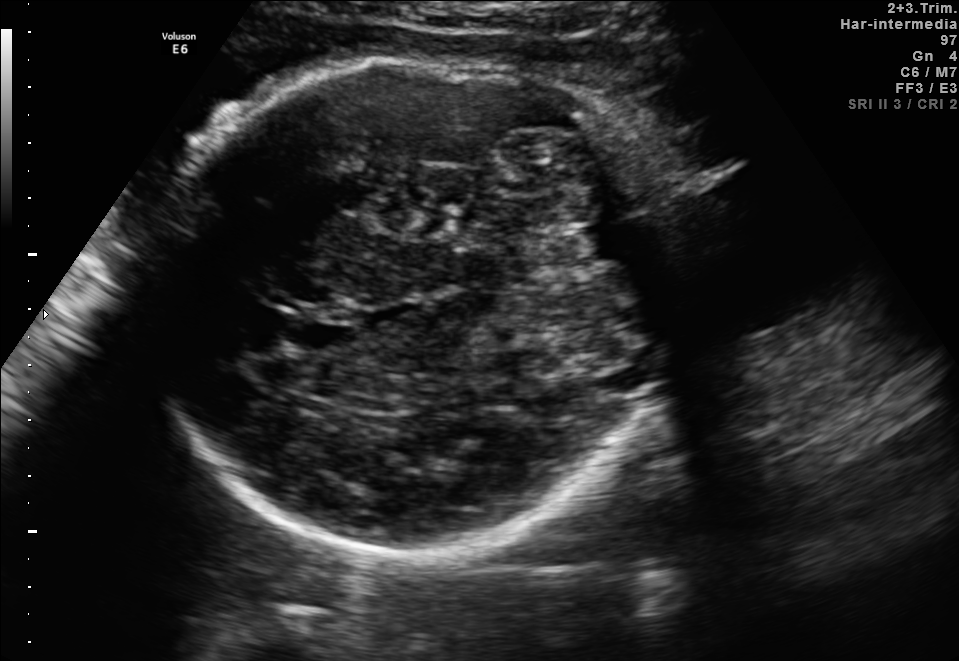
Fetal brain, trans-thalamic plane. Locate the fetal head.

Head: [131,61,672,558]